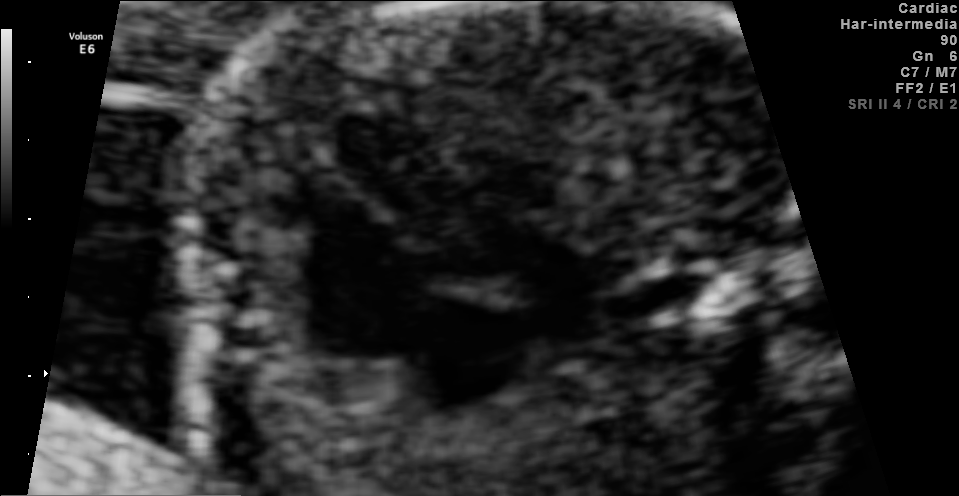
Identify the standard plane in this ultrasound image: fetal abdomen, fetal brain, fetal femur, fetal thorax, maternal cervix, or other. If it's fetal brain and one of the three standard brain planes (trans-thalamic, trans-cerebellum, trans-ventricular), name which.

Fetal thorax